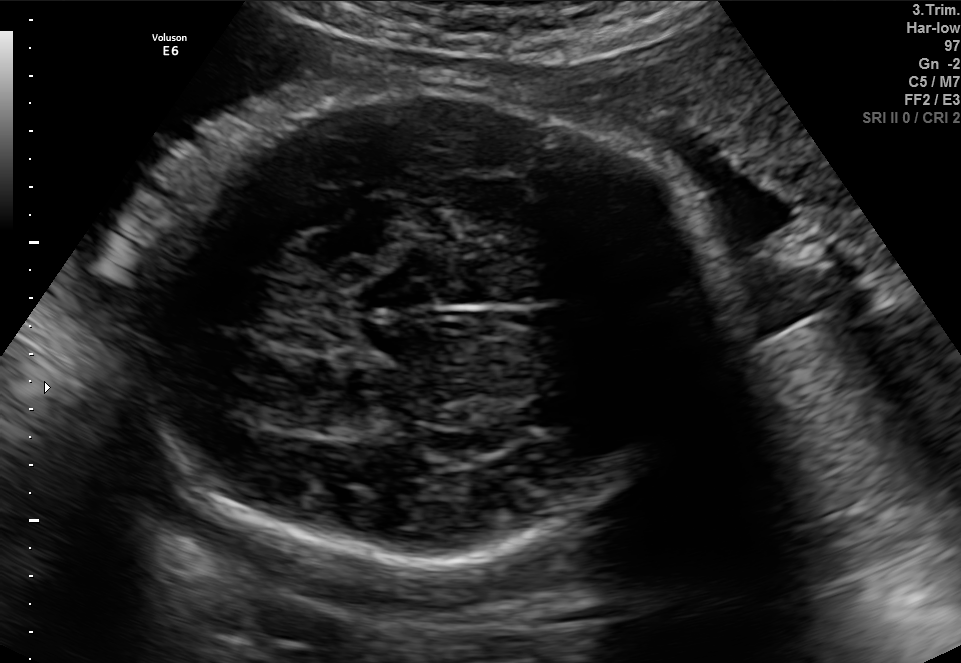
In this fetal brain, trans-thalamic plane, give the bounding box of the fetal head.

[118,88,723,565]